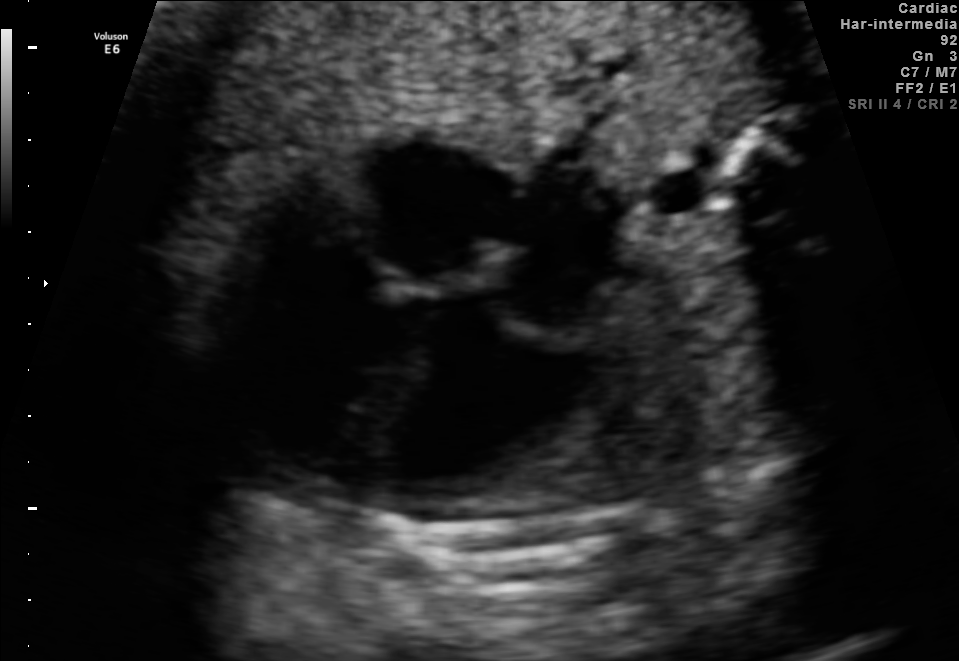
Identify the standard plane in this ultrasound image: fetal abdomen, fetal brain, fetal femur, fetal thorax, maternal cervix, or other. If it's fetal brain and one of the three standard brain planes (trans-thalamic, trans-cerebellum, trans-ventricular), name which.

Fetal thorax